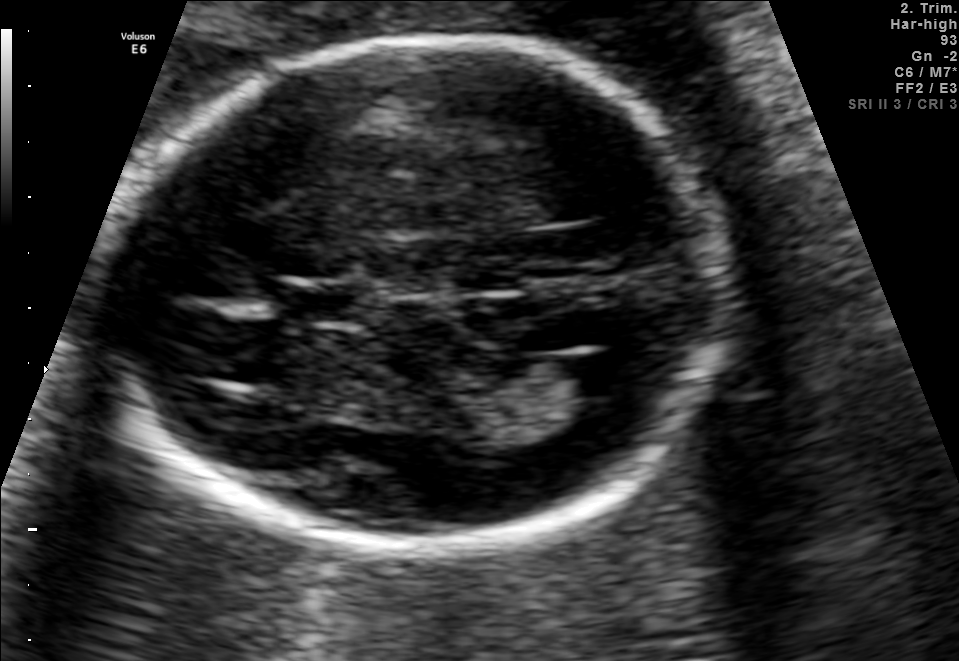
In this fetal brain, trans-ventricular plane, give the bounding box of the lateral ventricle.

[539,347,634,404]